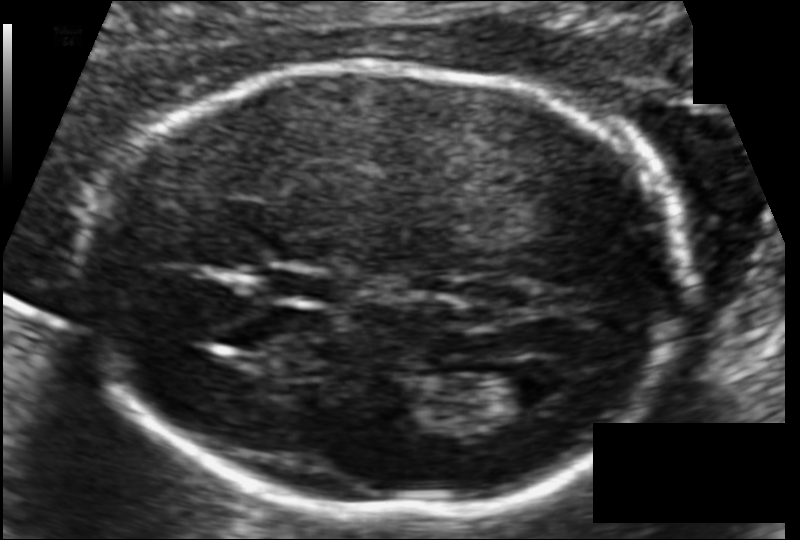
Fetal head ultrasound. Image width: 81.8 mm. Locate the lateral ventricle.

Lateral ventricle: [478,350,571,420]